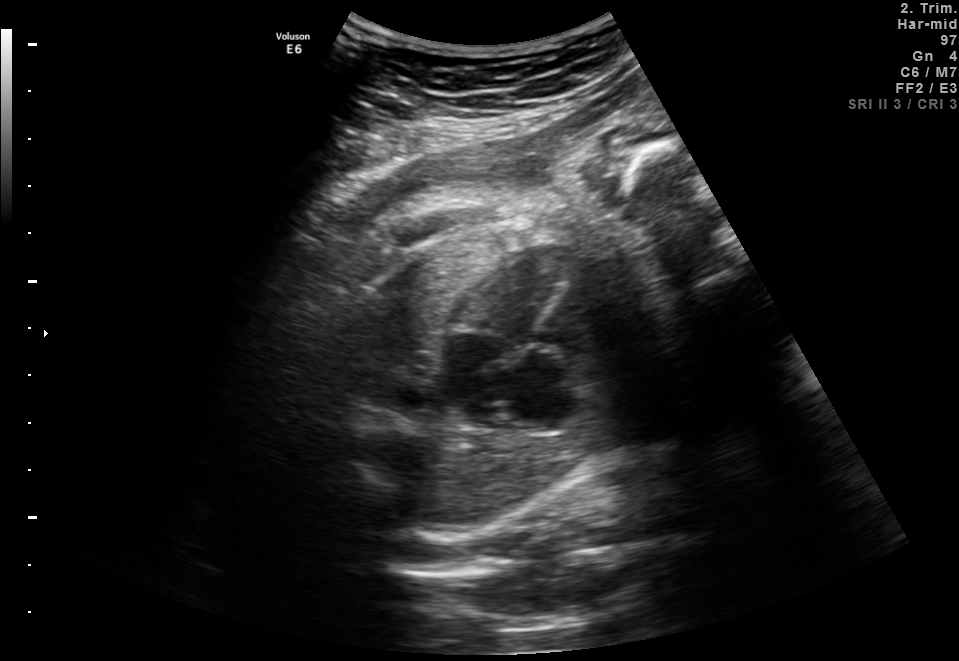
Identify the standard plane in this ultrasound image: fetal abdomen, fetal brain, fetal femur, fetal thorax, maternal cervix, or other. If it's fetal brain and one of the three standard brain planes (trans-thalamic, trans-cerebellum, trans-ventricular), name which.

Fetal thorax